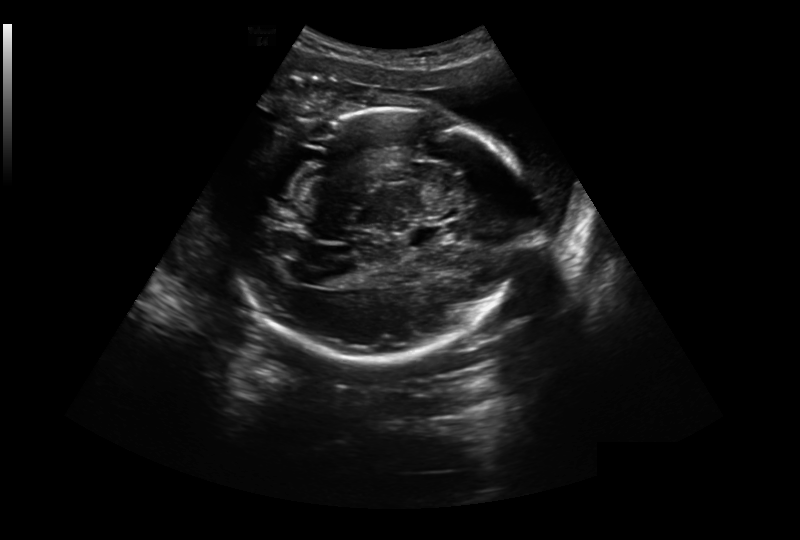
Fetal head ultrasound. Image width: 243.0 mm. Locate the fetal head.

Head: [236,108,529,364]